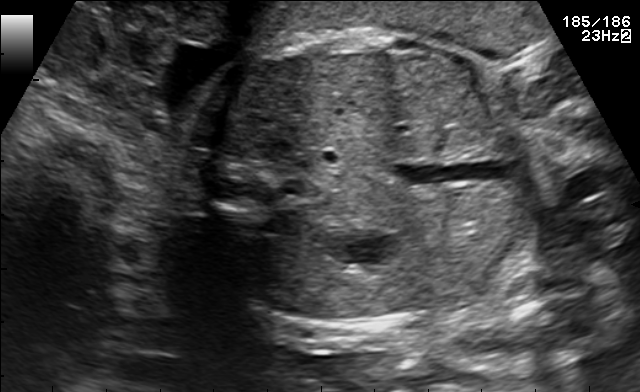
This is a 2D ultrasound frame. Does it show fetal abdomen, fetal brain, fetal femur, fetal thorax, maternal cervix, or other? If it's fetal brain and one of the three standard brain planes (trans-thalamic, trans-cerebellum, trans-ventricular), name which.

Fetal abdomen